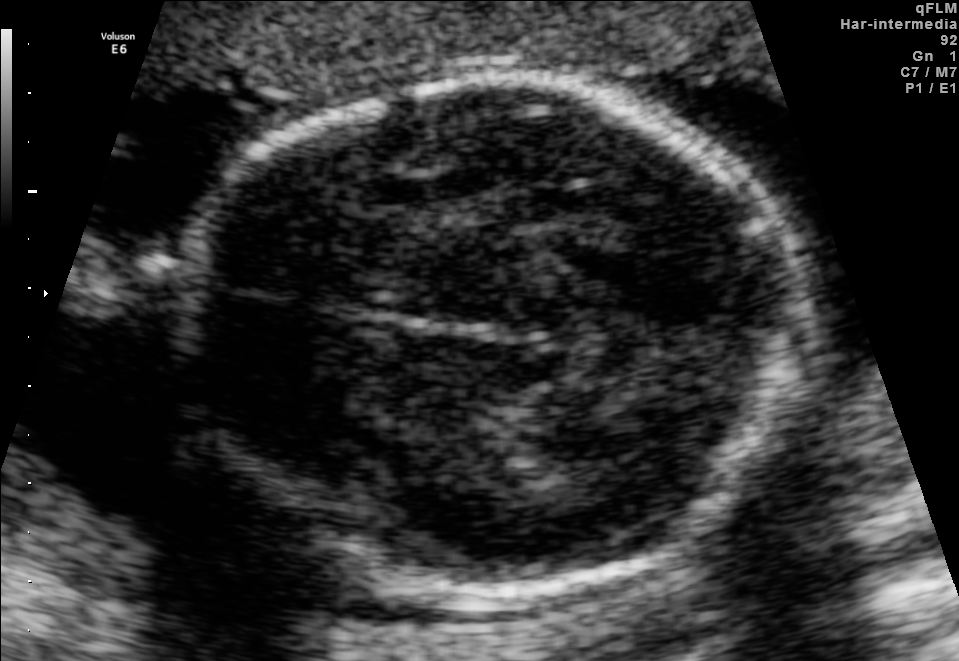
Fetal brain, trans-thalamic plane. Give [x1,y1,x2,y2] bounding boxes for each visible structure among: fetal head, CSP, LV.

Head: [175,80,804,595]